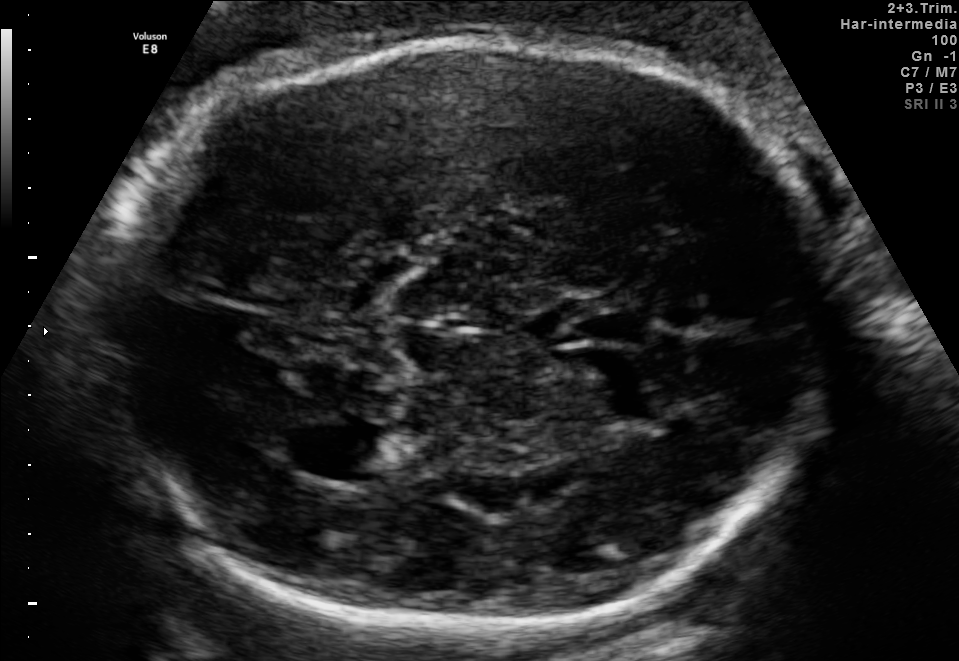
Fetal brain, trans-thalamic plane. Locate the fetal head and, if visible, the cavum septum pellucidum (CSP) and lateral ventricle (LV). Give bounding boxes as [x1,y1,x2,y2].

Head: [91,37,834,630]
CSP: [539,302,652,352]
Lateral ventricle: [312,423,421,481]